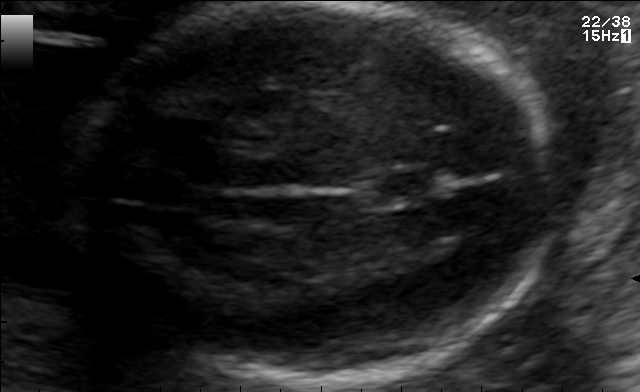
Fetal brain, trans-thalamic plane. Where is the fetal head?

Head bounding box: [64,4,557,383]